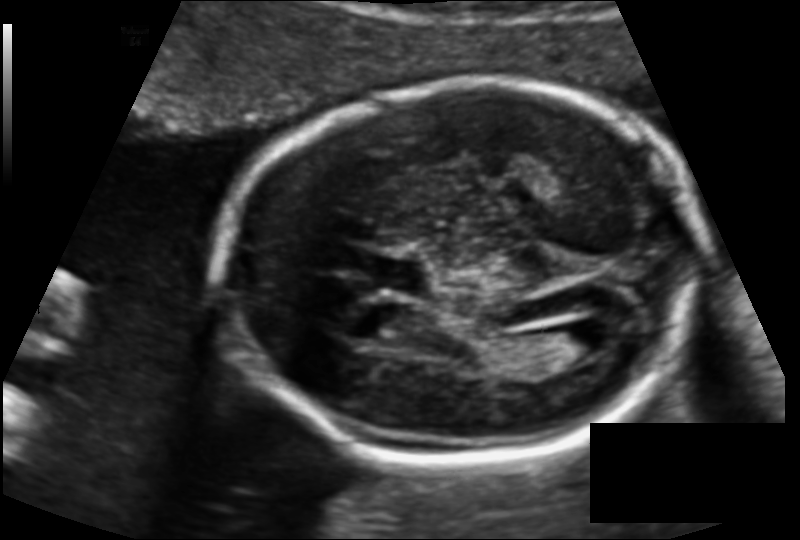
Measure the fetal head circumference shown in this ultrasound image. Image width: 99.5 mm.

Head circumference: 173.9 mm.